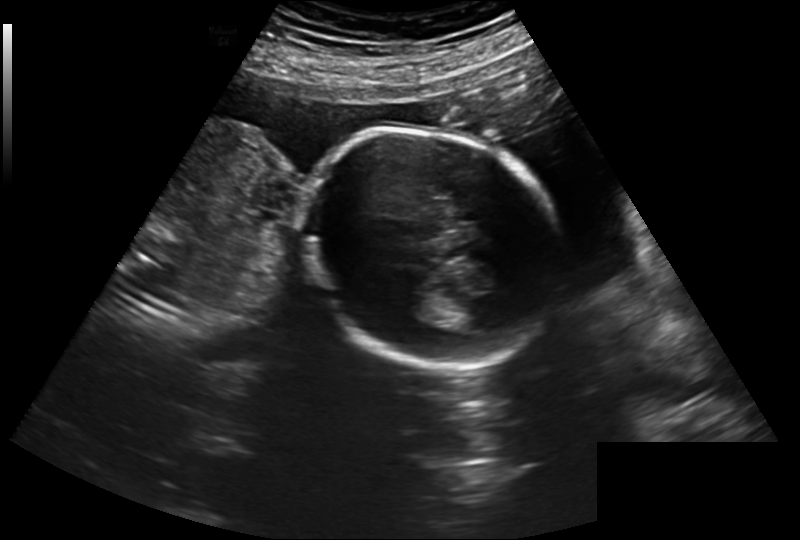
In this fetal head ultrasound, give the bounding box of the fetal head. Image width: 207.9 mm.

[301,128,557,368]